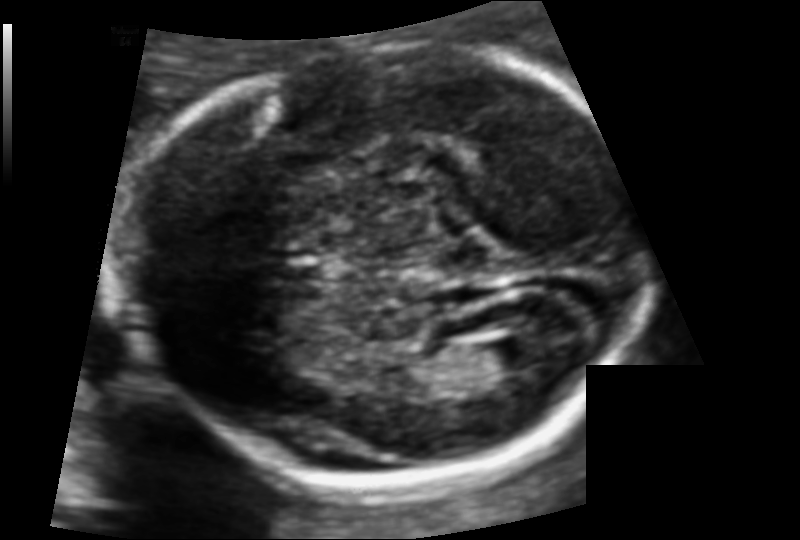
Fetal head ultrasound. Image width: 84.2 mm. Where is the lateral ventricle?

Lateral ventricle bounding box: [471,330,543,382]